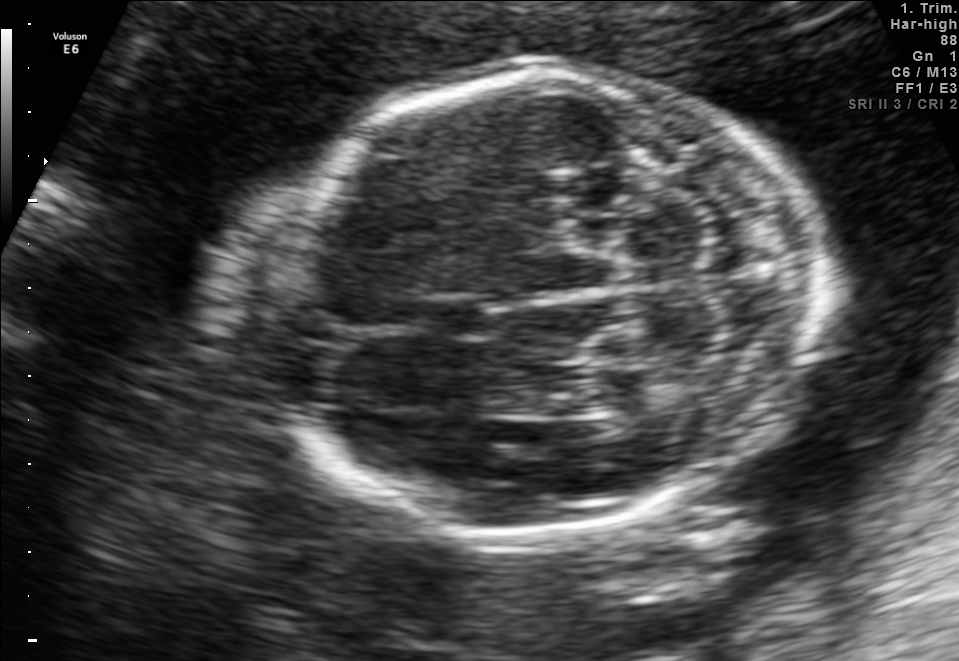
In this fetal brain, trans-cerebellum plane, give bounding boxes for the head outline, cavum septum pellucidum (CSP), and lateral ventricle (LV), where visible.

Head: [243,71,818,530]
CSP: [414,293,496,339]